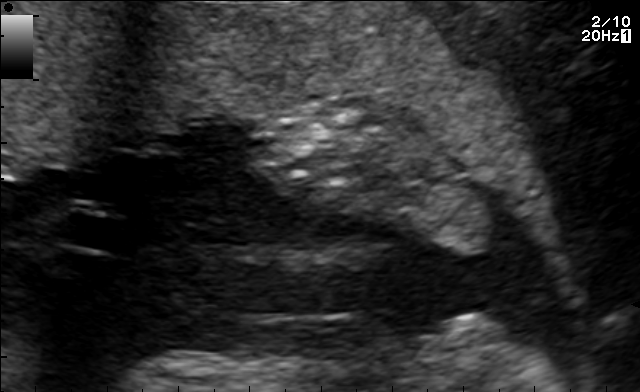
Identify the standard plane in this ultrasound image: fetal abdomen, fetal brain, fetal femur, fetal thorax, maternal cervix, or other. If it's fetal brain and one of the three standard brain planes (trans-thalamic, trans-cerebellum, trans-ventricular), name which.

Other